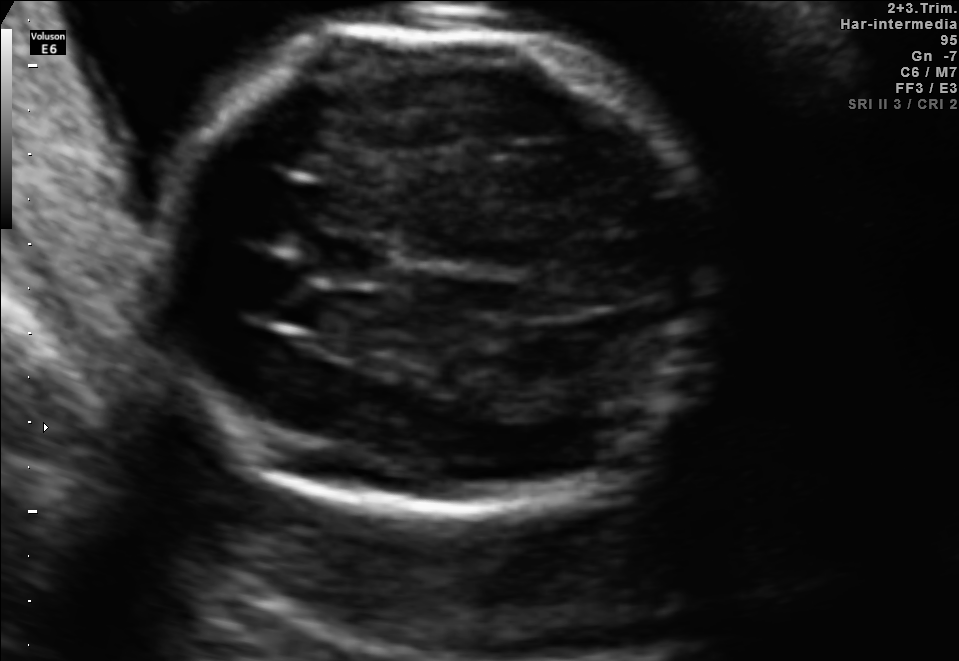
In this fetal brain, trans-thalamic plane, give the bounding box of the cavum septum pellucidum.

[312,235,388,282]